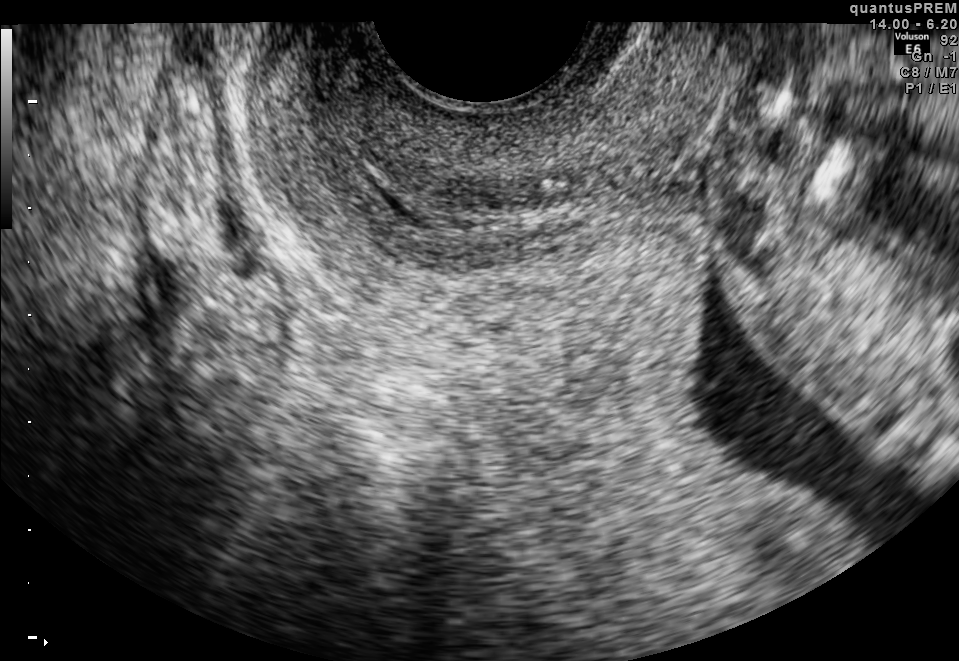
Which standard ultrasound plane is shown: fetal abdomen, fetal brain, fetal femur, fetal thorax, maternal cervix, or other? If it's fetal brain and one of the three standard brain planes (trans-thalamic, trans-cerebellum, trans-ventricular), name which.

Maternal cervix